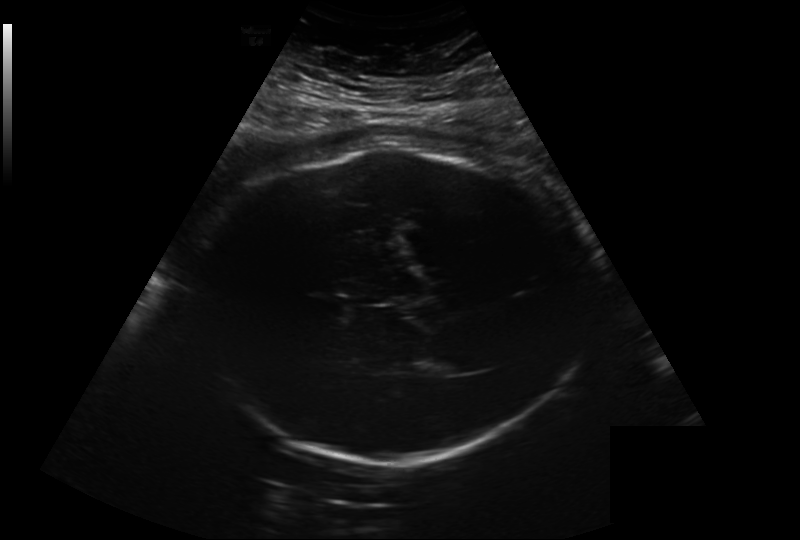
Fetal head ultrasound. Image width: 225.2 mm. Locate the fetal head.

Head: [199,148,584,462]